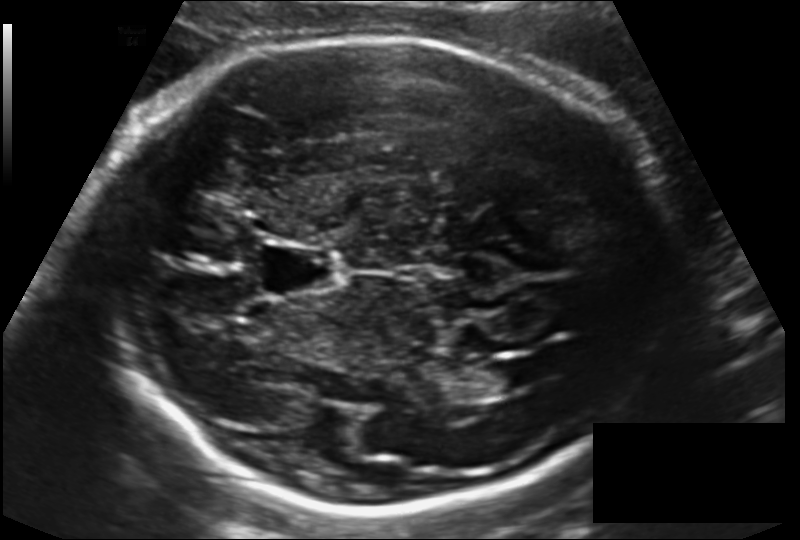
In this fetal head ultrasound, give bounding boxes for the head outline, cavum septum pellucidum (CSP), and lateral ventricle (LV), where visible. Image width: 123.9 mm.

Head: [94,37,669,515]
CSP: [259,245,341,294]
Lateral ventricle: [470,357,527,399]